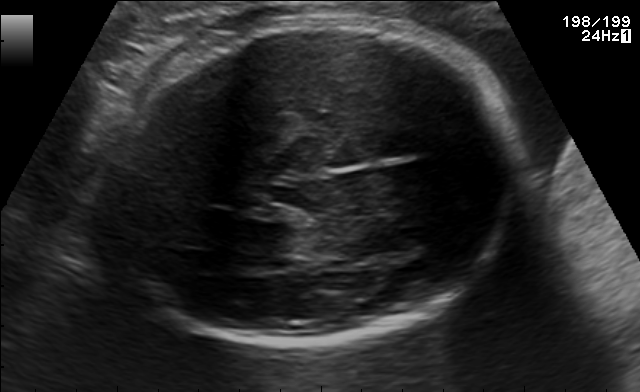
Fetal brain, trans-thalamic plane. Locate the fetal head.

Head: [106,17,517,346]